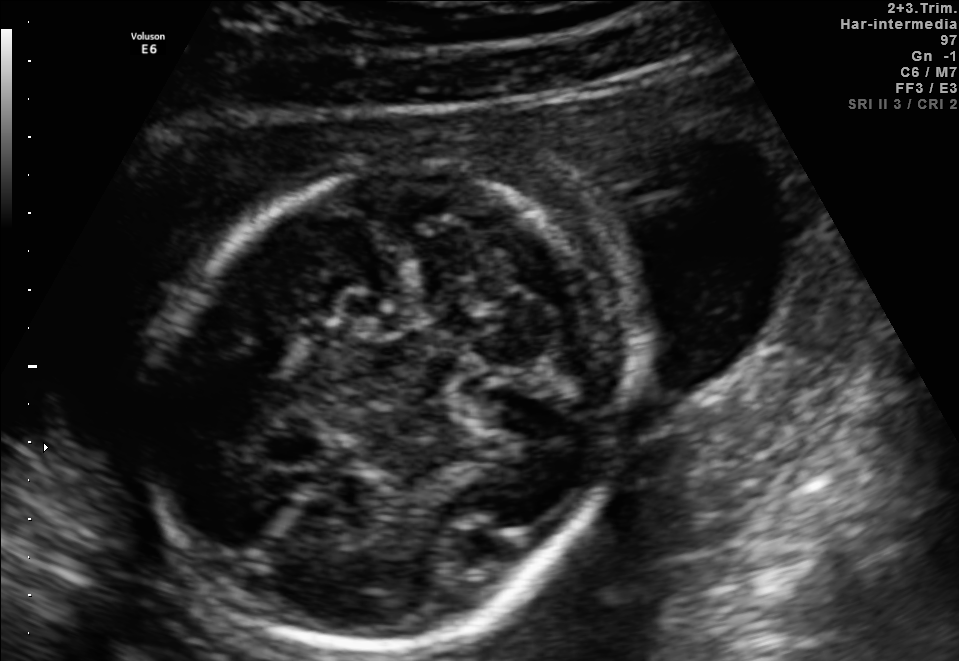
Fetal brain, trans-cerebellum plane. Locate the fetal head and, if visible, the cavum septum pellucidum (CSP) and lateral ventricle (LV). Give bounding boxes as [x1,y1,x2,y2].

Head: [153,162,616,647]